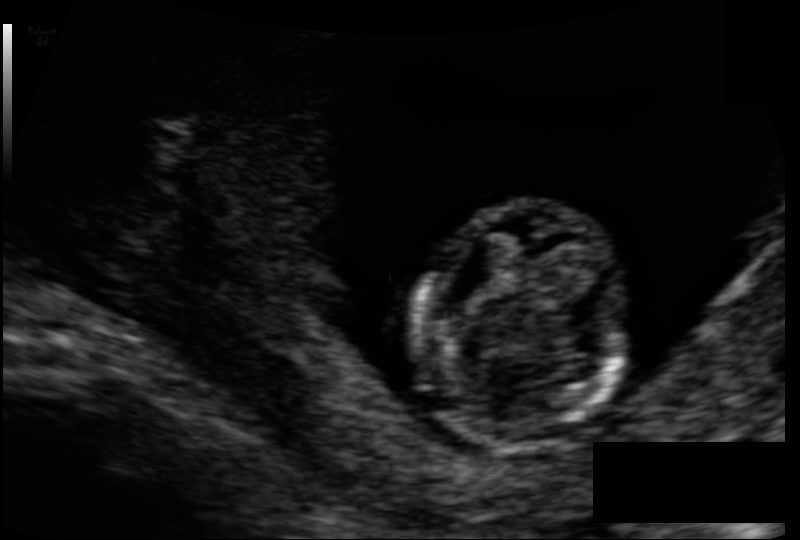
In this fetal head ultrasound, give the bounding box of the fetal head. Image width: 76.4 mm.

[416,204,626,444]